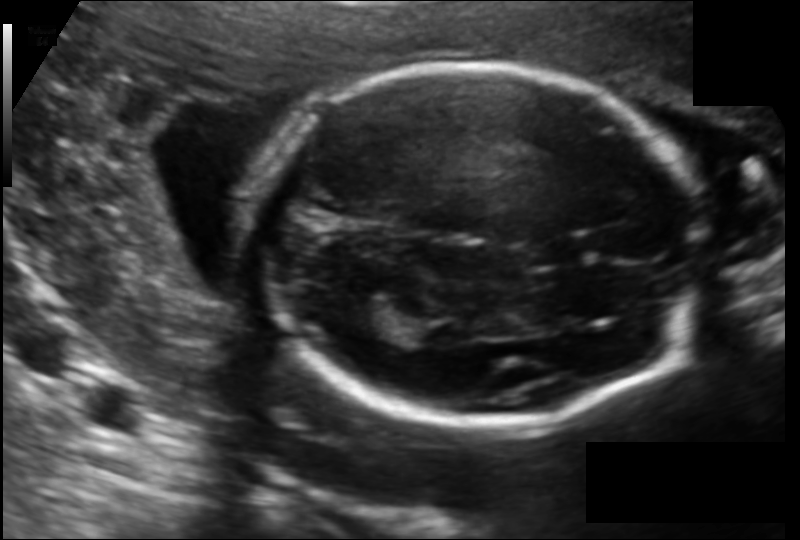
Fetal head ultrasound. Image width: 103.2 mm. Where is the fetal head?

Head bounding box: [248,63,702,422]